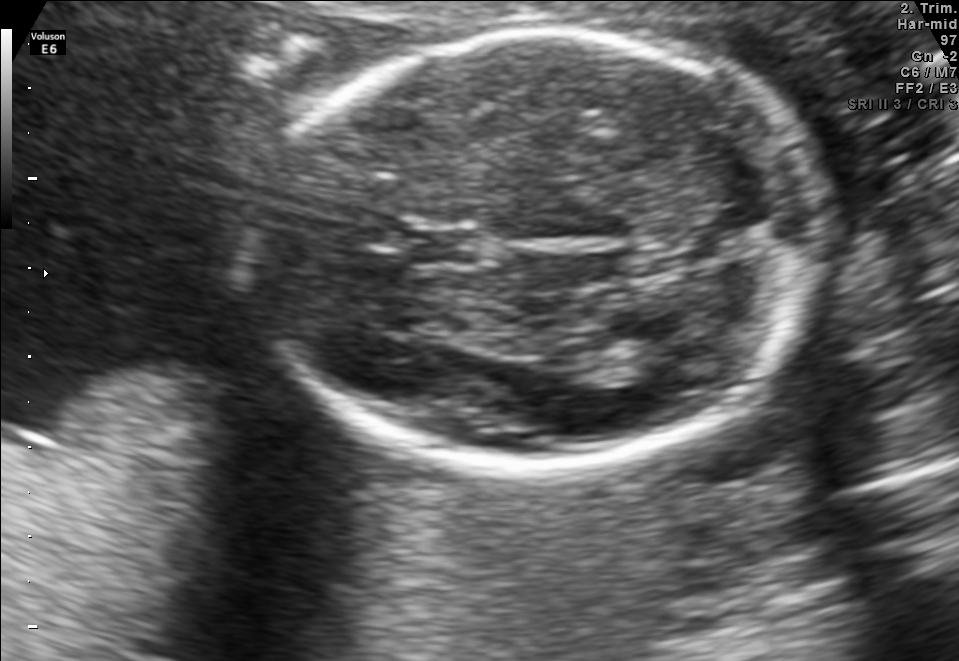
Fetal brain, trans-thalamic plane. Locate the fetal head.

Head: [257,34,820,463]